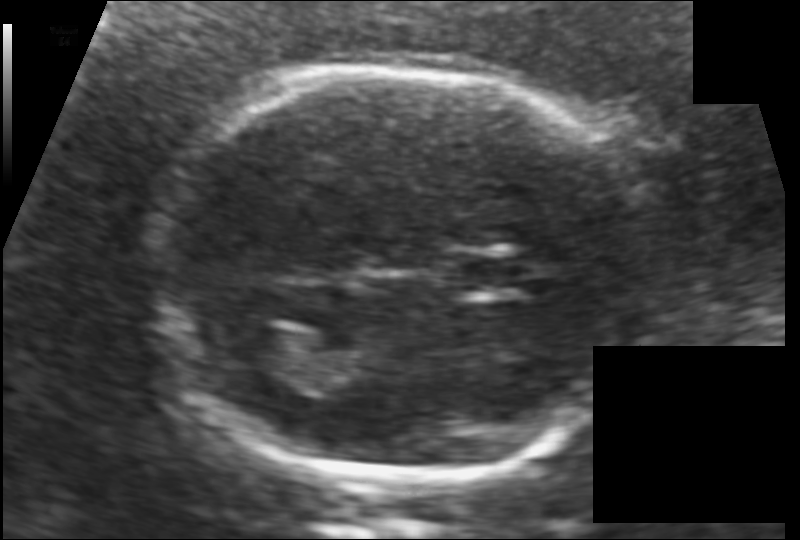
Fetal head ultrasound. Image width: 94.0 mm. Locate the fetal head.

Head: [153,65,646,486]